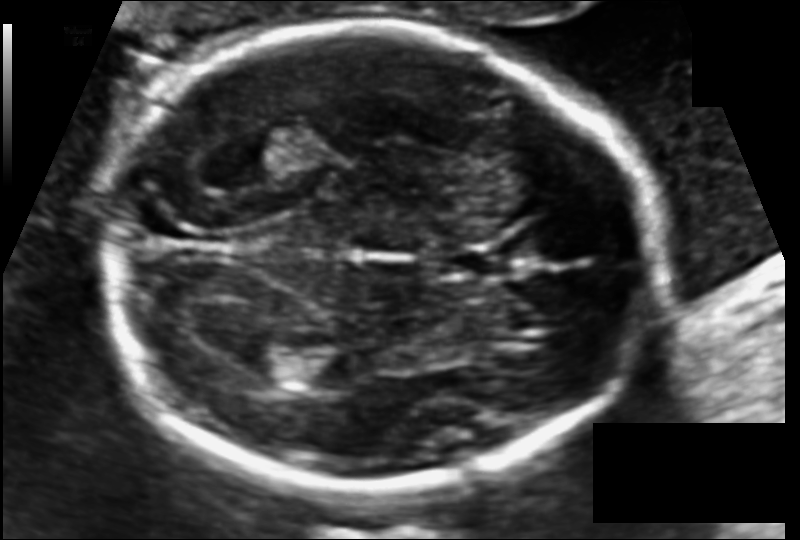
Fetal head ultrasound. Image width: 87.7 mm. Locate the cavum septum pellucidum.

CSP: [438,242,513,281]